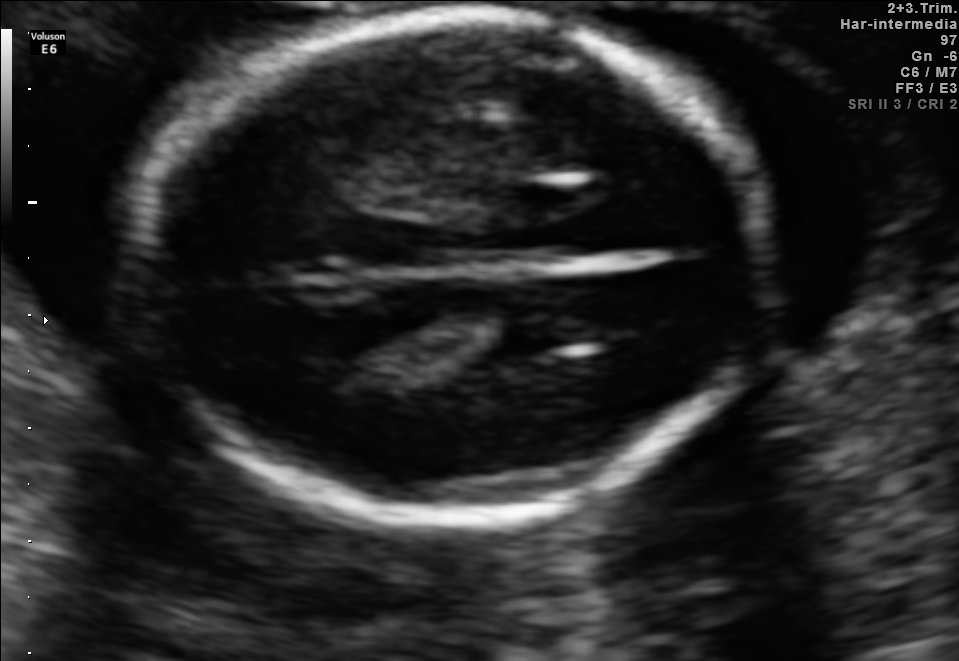
Fetal brain, trans-thalamic plane. Locate the fetal head and, if visible, the cavum septum pellucidum (CSP) and lateral ventricle (LV). Give bounding boxes as [x1,y1,x2,y2].

Head: [139,16,768,519]